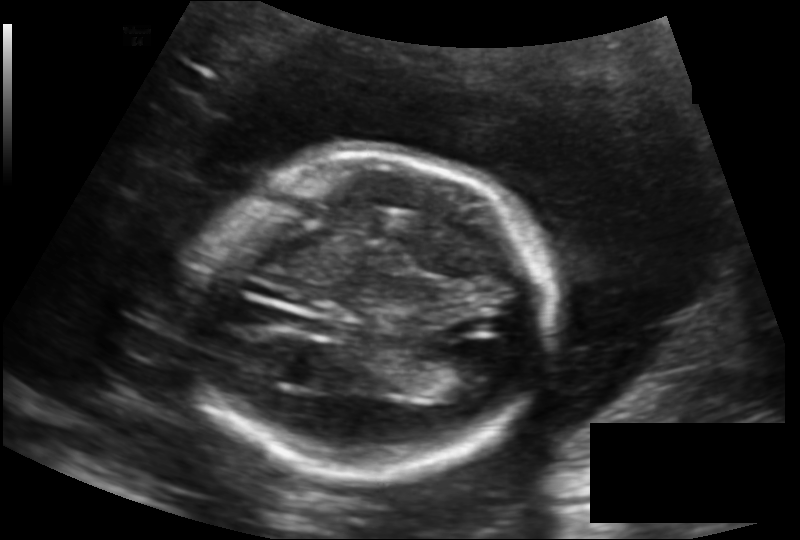
Fetal head ultrasound. Image width: 122.9 mm. Where is the fetal head?

Head bounding box: [189,154,550,471]